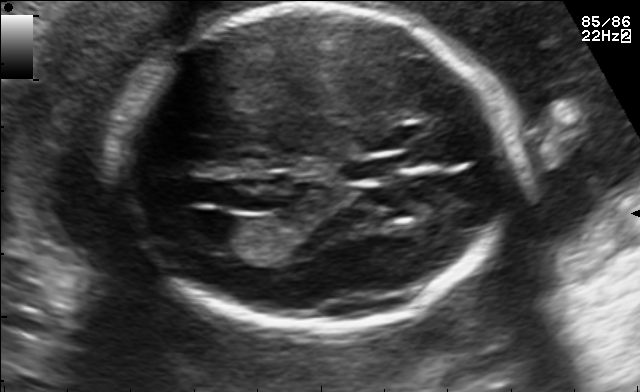
Fetal brain, trans-ventricular plane. Locate the fetal head.

Head: [118,2,518,337]